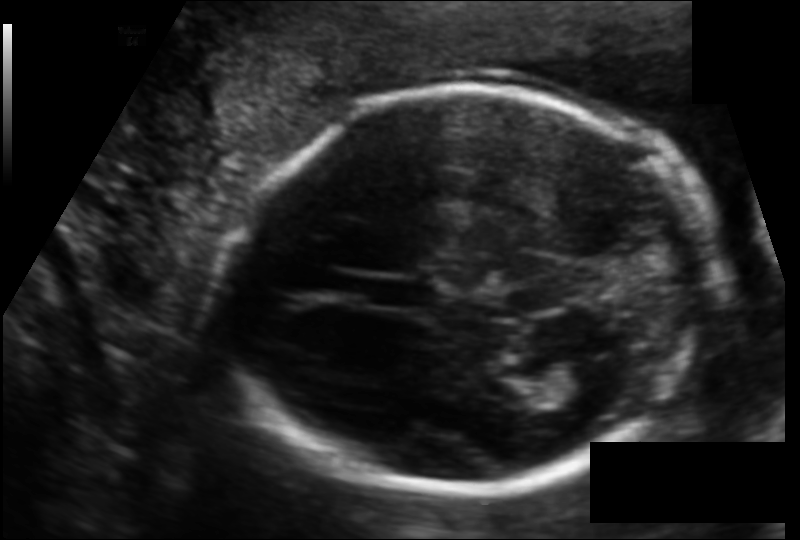
Fetal head ultrasound. Image width: 95.3 mm. Locate the cavum septum pellucidum.

CSP: [370,277,434,308]